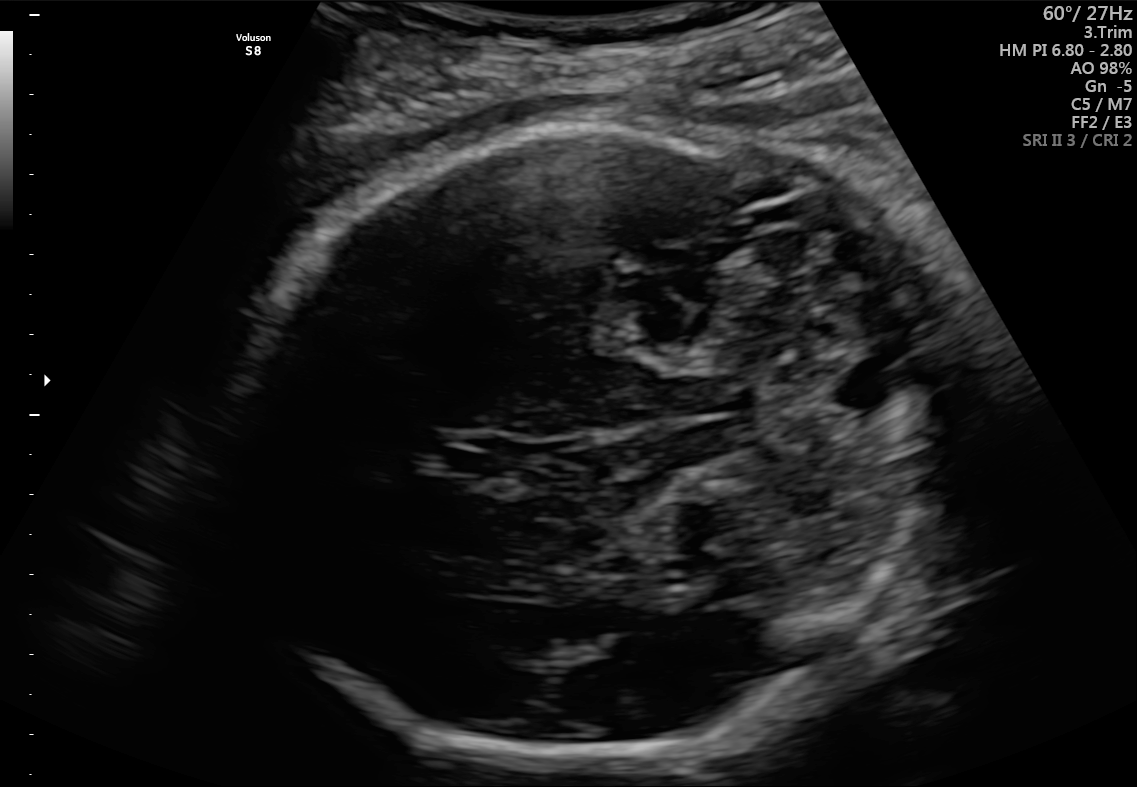
Fetal brain, trans-cerebellum plane. Give [x1,y1,x2,y2] bounding boxes for each visible structure among: fetal head, CSP, LV.

Head: [230,127,947,755]